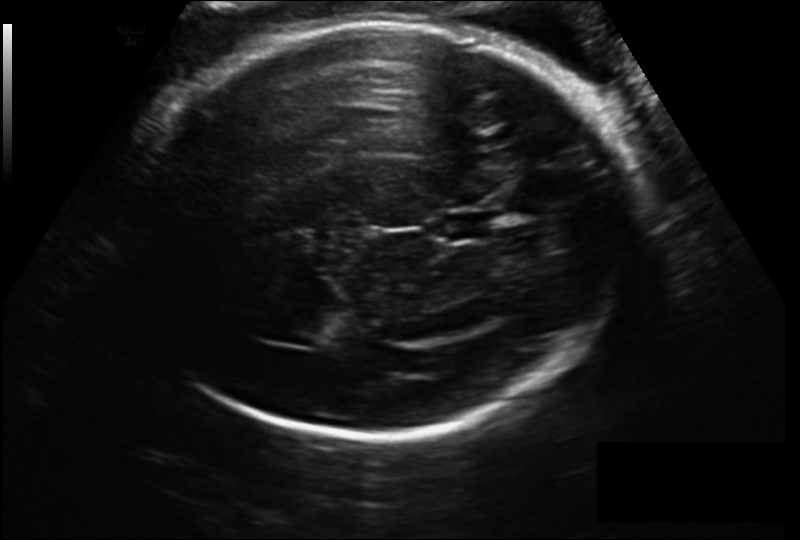
Fetal head ultrasound. Image width: 164.9 mm. Locate the fetal head.

Head: [127,20,625,435]